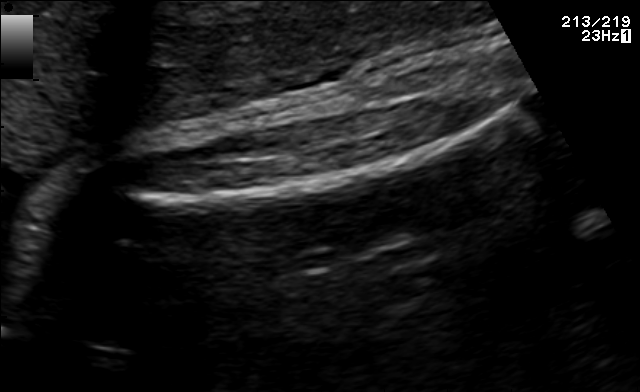
Classify this ultrasound image as one of these — fetal abdomen, fetal brain, fetal femur, fetal thorax, maternal cervix, or other. If it's fetal brain and one of the three standard brain planes (trans-thalamic, trans-cerebellum, trans-ventricular), name which.

Fetal femur